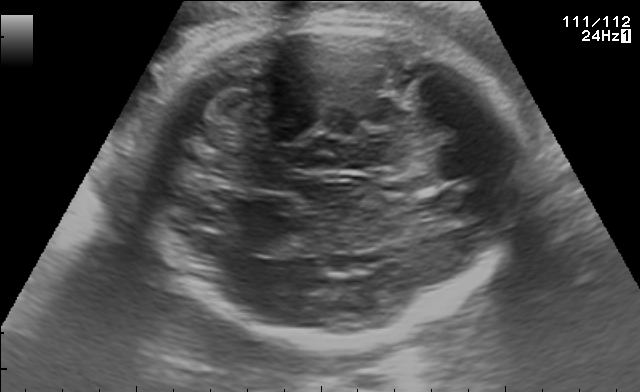
In this fetal brain, trans-cerebellum plane, give the bounding box of the fetal head.

[143,12,525,342]